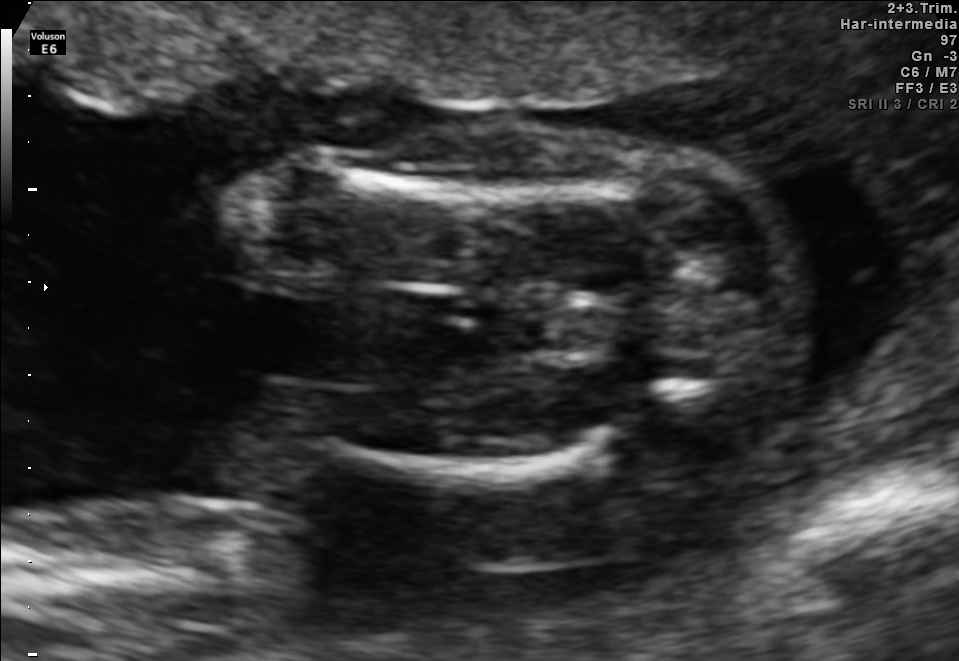
Which standard ultrasound plane is shown: fetal abdomen, fetal brain, fetal femur, fetal thorax, maternal cervix, or other? If it's fetal brain and one of the three standard brain planes (trans-thalamic, trans-cerebellum, trans-ventricular), name which.

Fetal femur